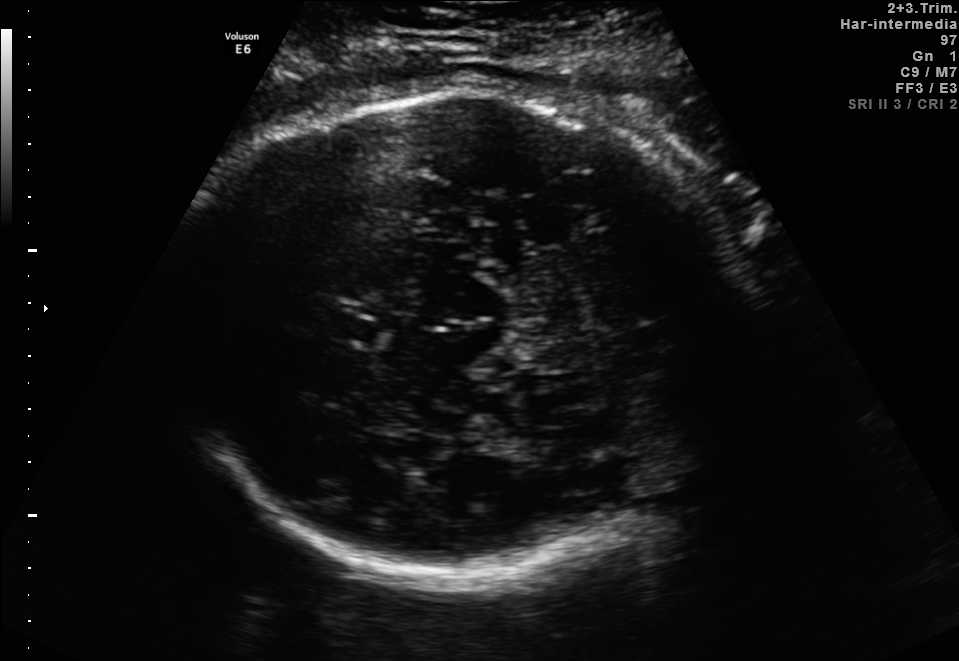
Which standard ultrasound plane is shown: fetal abdomen, fetal brain, fetal femur, fetal thorax, maternal cervix, or other? If it's fetal brain and one of the three standard brain planes (trans-thalamic, trans-cerebellum, trans-ventricular), name which.

Fetal brain (trans-thalamic plane)